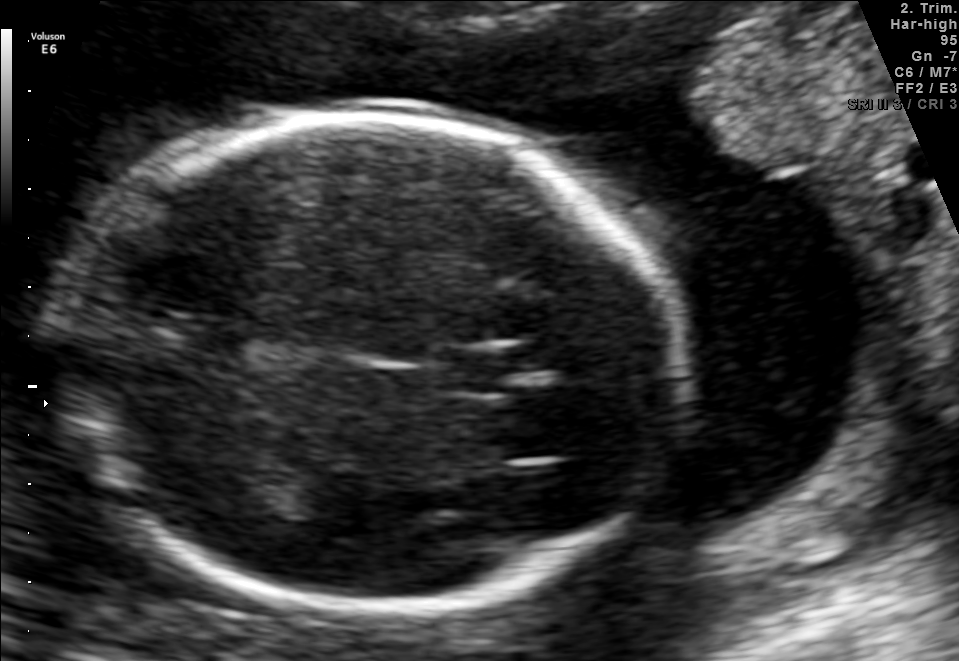
Fetal brain, trans-thalamic plane. Give [x1,y1,x2,y2] bounding boxes for each visible structure among: fetal head, CSP, LV.

Head: [63,119,684,612]
CSP: [439,349,516,394]